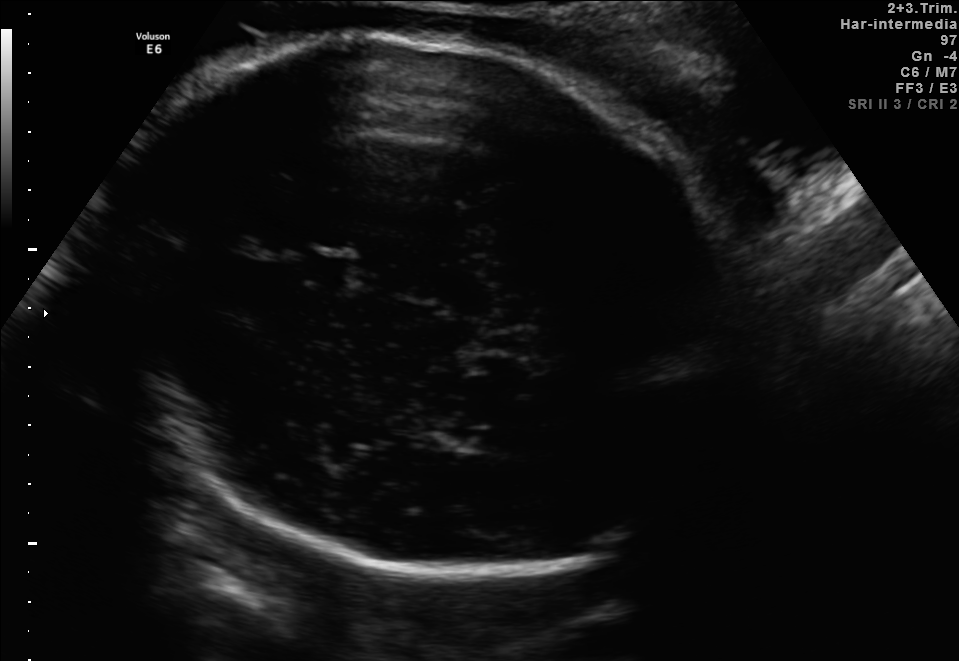
In this fetal brain, trans-thalamic plane, give bounding boxes for the head outline, cavum septum pellucidum (CSP), and lateral ventricle (LV), where visible.

Head: [98,27,751,578]
CSP: [307,254,347,286]